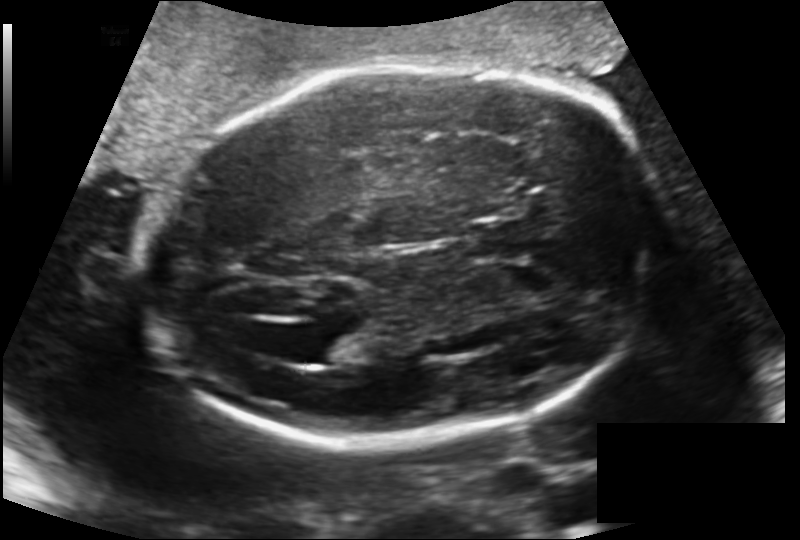
Fetal head ultrasound. Image width: 136.0 mm. Locate the fetal head.

Head: [142,63,668,444]